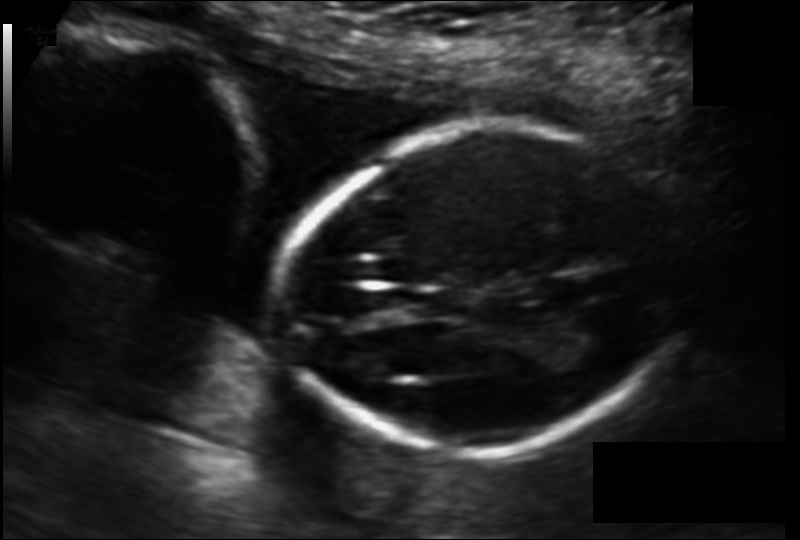
What is the fetal head circumference? Image width is 102.9 mm.

156.4 mm